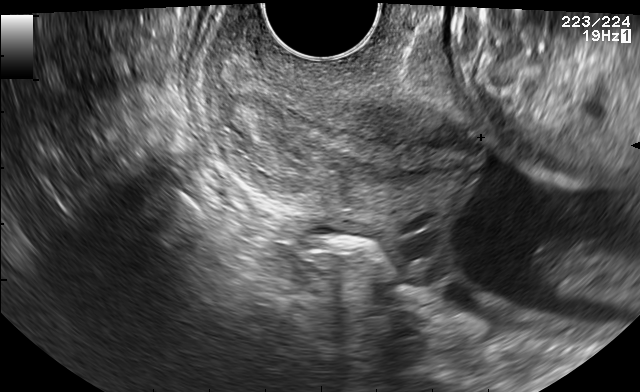
Identify the standard plane in this ultrasound image: fetal abdomen, fetal brain, fetal femur, fetal thorax, maternal cervix, or other. If it's fetal brain and one of the three standard brain planes (trans-thalamic, trans-cerebellum, trans-ventricular), name which.

Other